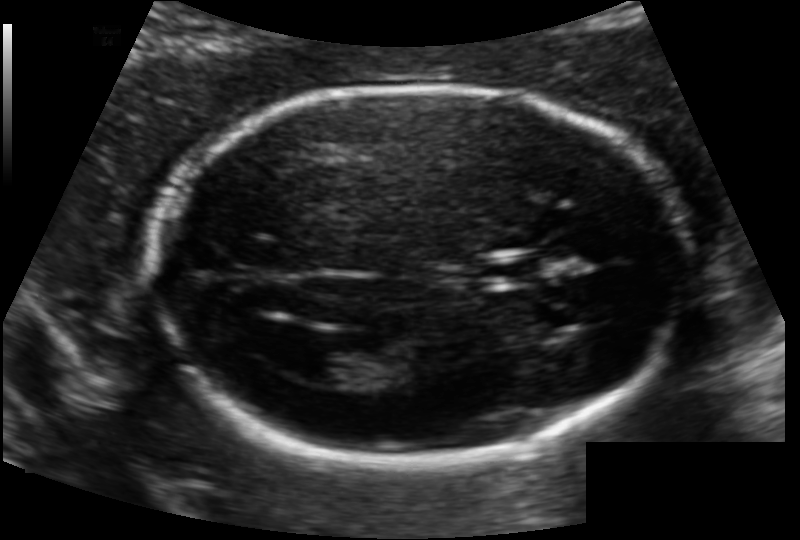
Fetal head ultrasound. Image width: 94.1 mm. Where is the cavum septum pellucidum?

CSP bounding box: [477,252,544,287]